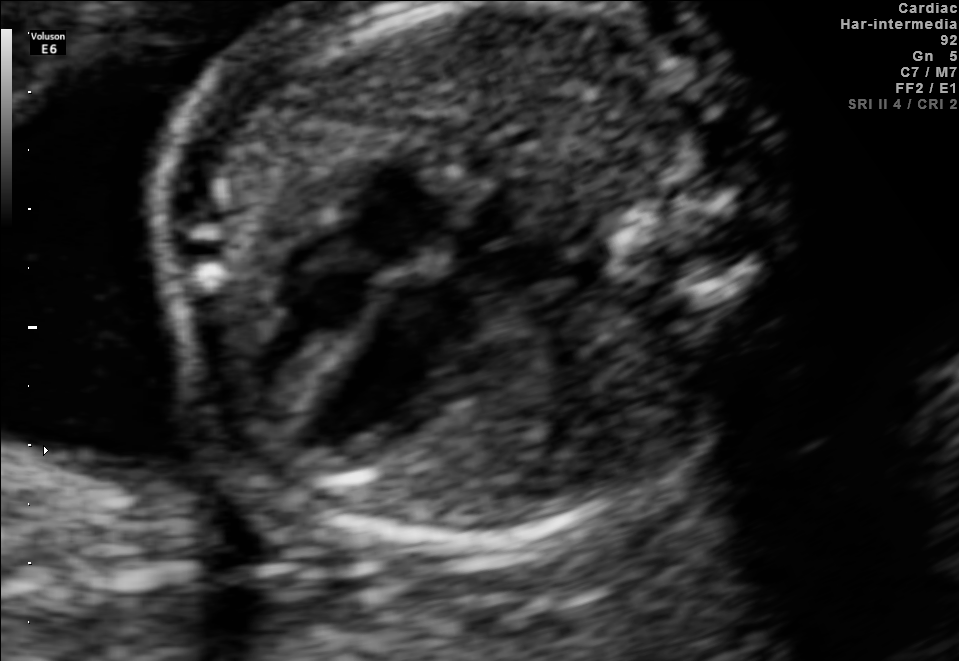
Classify this ultrasound image as one of these — fetal abdomen, fetal brain, fetal femur, fetal thorax, maternal cervix, or other. If it's fetal brain and one of the three standard brain planes (trans-thalamic, trans-cerebellum, trans-ventricular), name which.

Fetal thorax